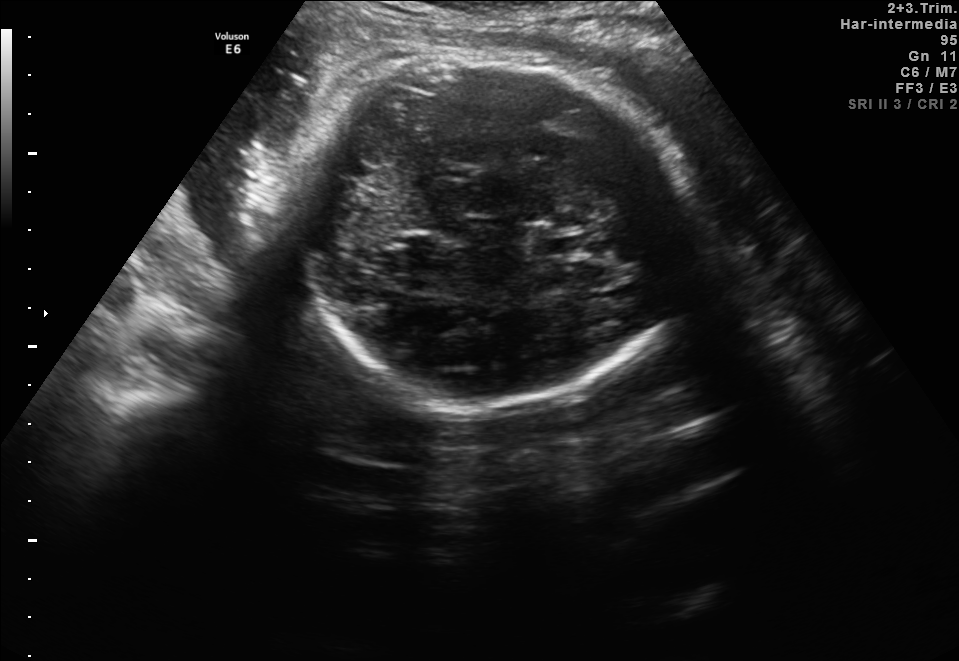
Fetal brain, trans-thalamic plane. Locate the fetal head.

Head: [296,57,695,402]